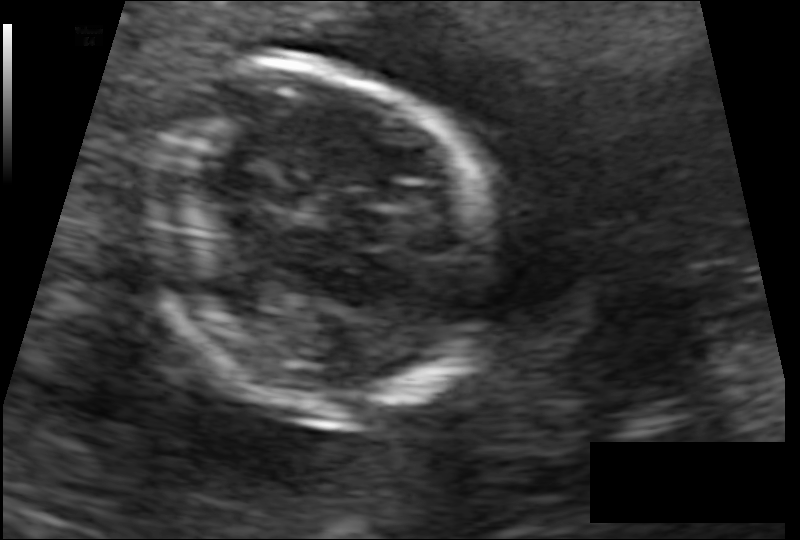
Fetal head ultrasound. Image width: 73.2 mm. Locate the fetal head.

Head: [135,59,486,413]